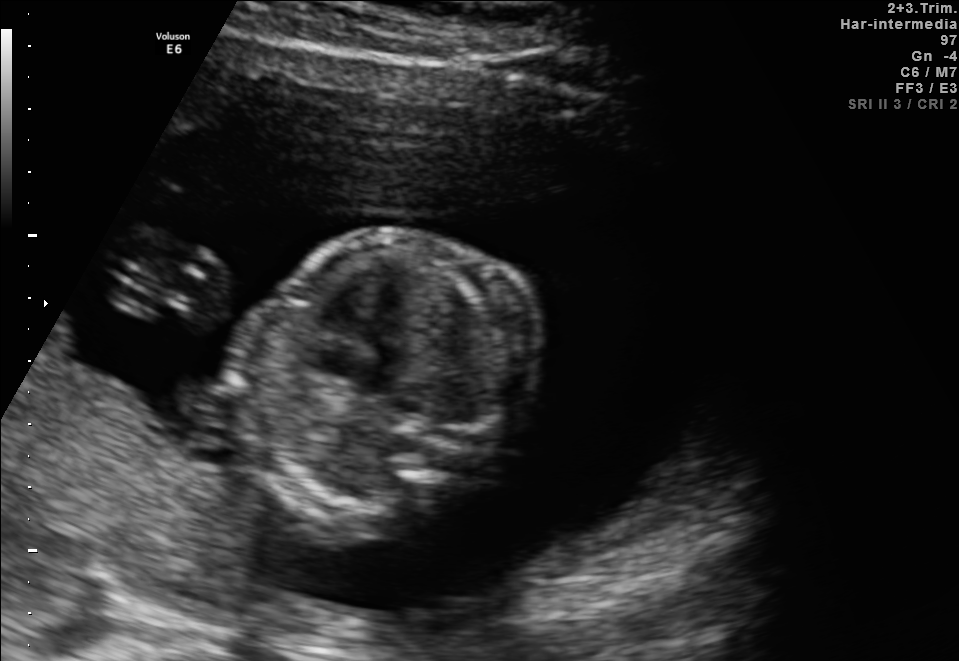
Classify this ultrasound image as one of these — fetal abdomen, fetal brain, fetal femur, fetal thorax, maternal cervix, or other. If it's fetal brain and one of the three standard brain planes (trans-thalamic, trans-cerebellum, trans-ventricular), name which.

Fetal thorax